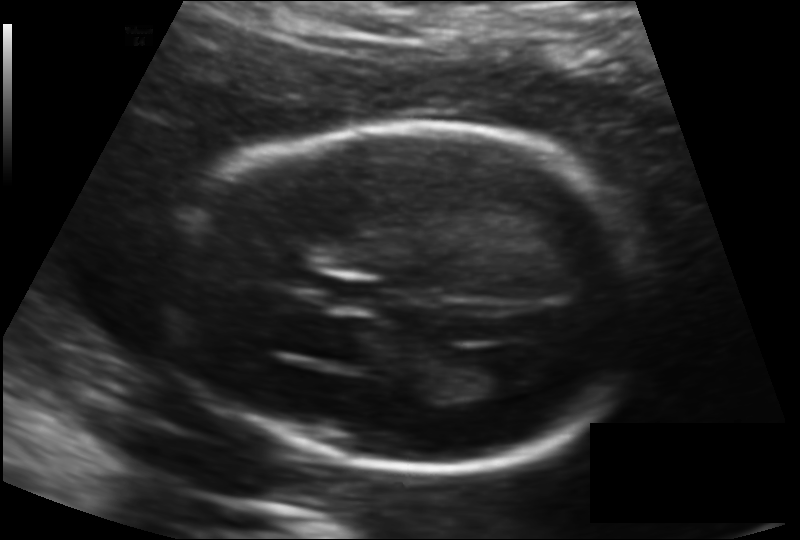
Estimate the fetal head circumference from this 2D ultrasound. Image width: 108.1 mm.

Head circumference: 178.4 mm.